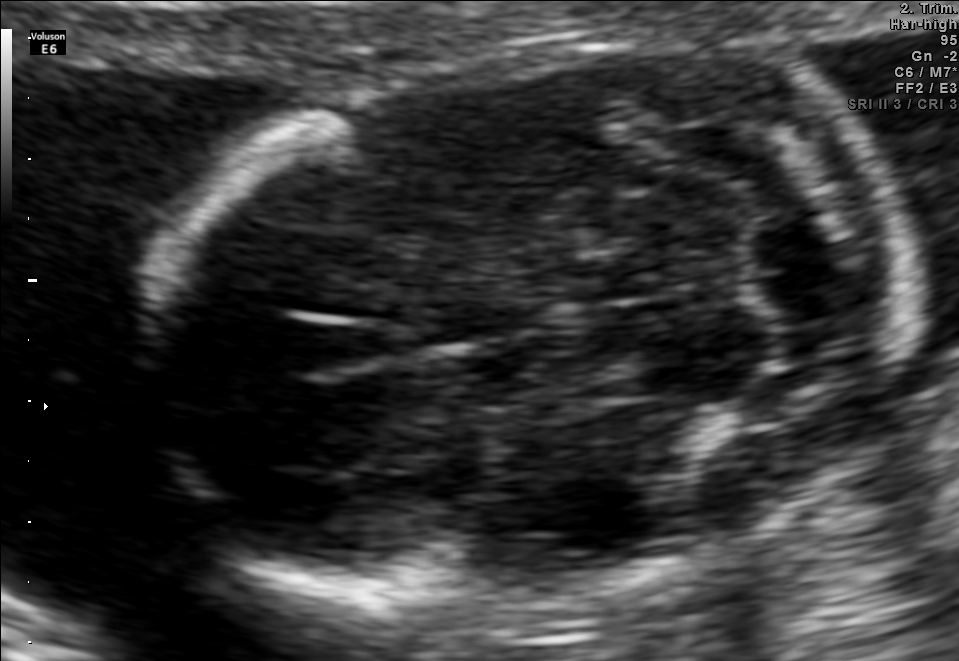
Fetal brain, trans-cerebellum plane. Give [x1,y1,x2,y2] bounding boxes for each visible structure among: fetal head, CSP, LV.

Head: [147,37,908,608]